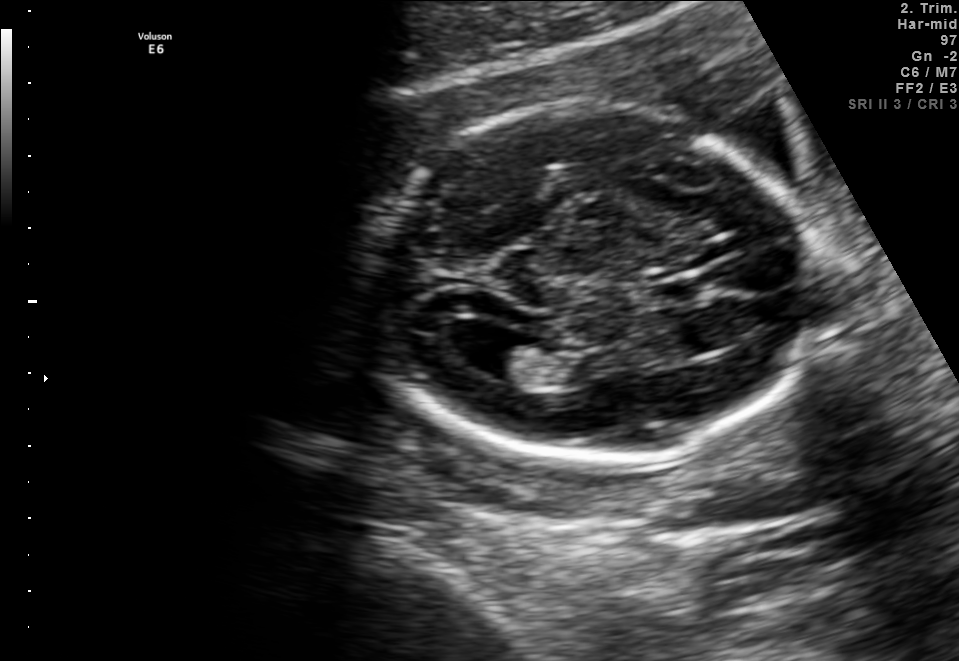
Fetal brain, trans-ventricular plane. Locate the cavum septum pellucidum.

CSP: [646,273,717,308]